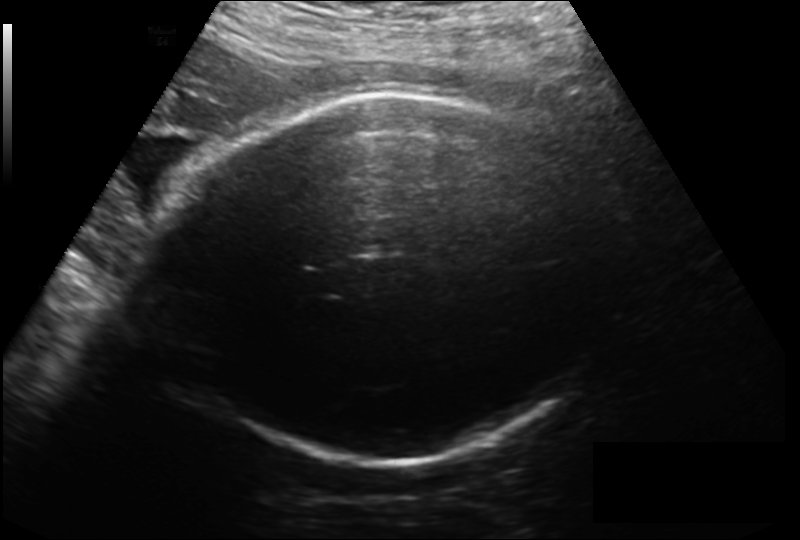
Fetal head ultrasound. Image width: 171.5 mm. Locate the fetal head and, if visible, the cavum septum pellucidum (CSP) and lateral ventricle (LV). Give bounding boxes as [x1,y1,x2,y2].

Head: [159,94,609,462]